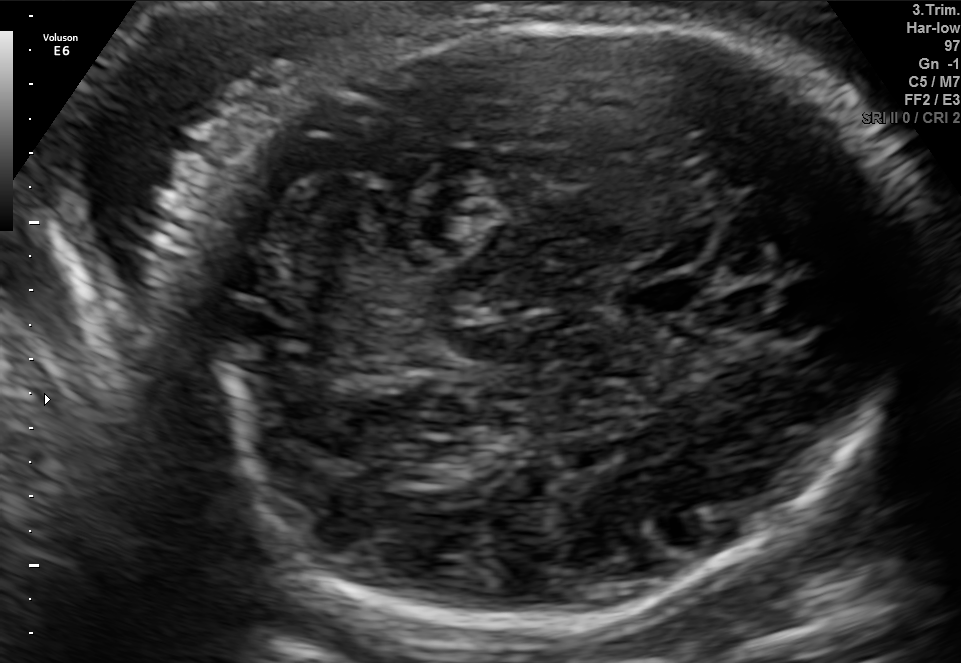
Classify this ultrasound image as one of these — fetal abdomen, fetal brain, fetal femur, fetal thorax, maternal cervix, or other. If it's fetal brain and one of the three standard brain planes (trans-thalamic, trans-cerebellum, trans-ventricular), name which.

Fetal brain (trans-cerebellum plane)